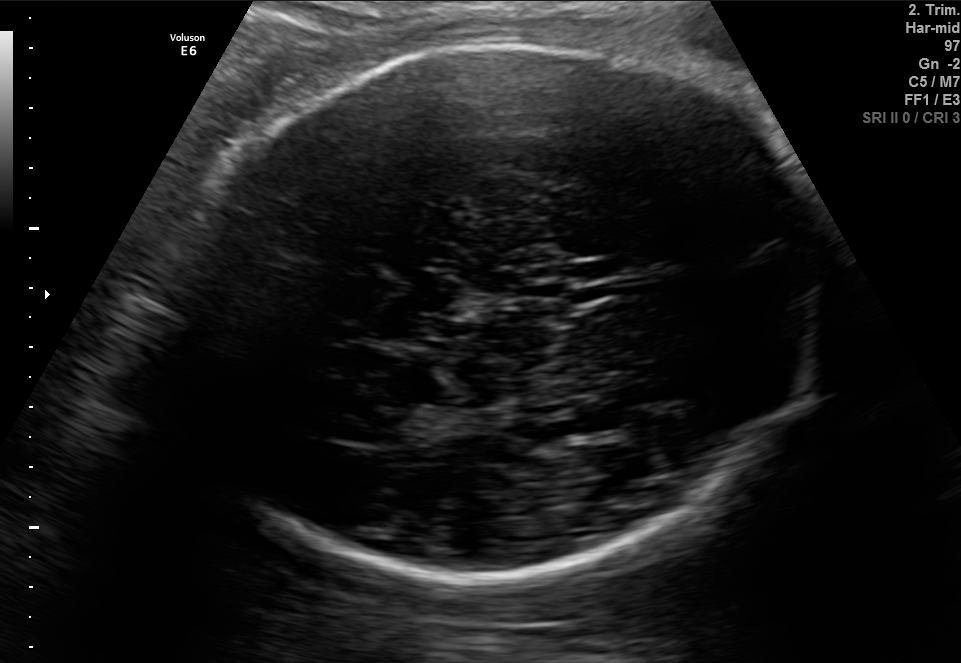
Fetal brain, trans-thalamic plane. Locate the fetal head.

Head: [179,36,832,585]